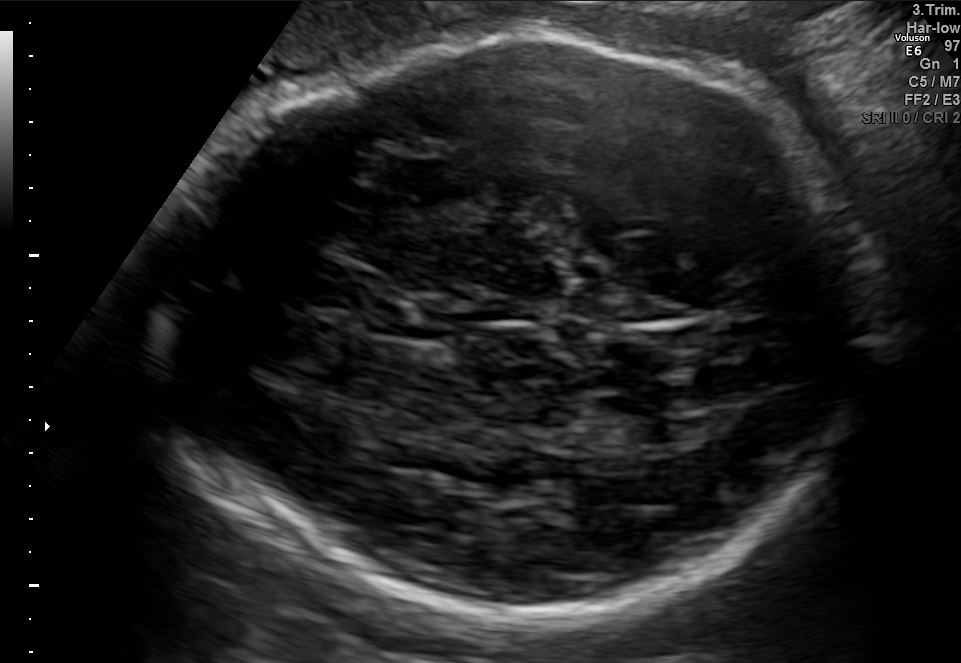
In this fetal brain, trans-thalamic plane, give the bounding box of the fetal head.

[150,33,875,616]